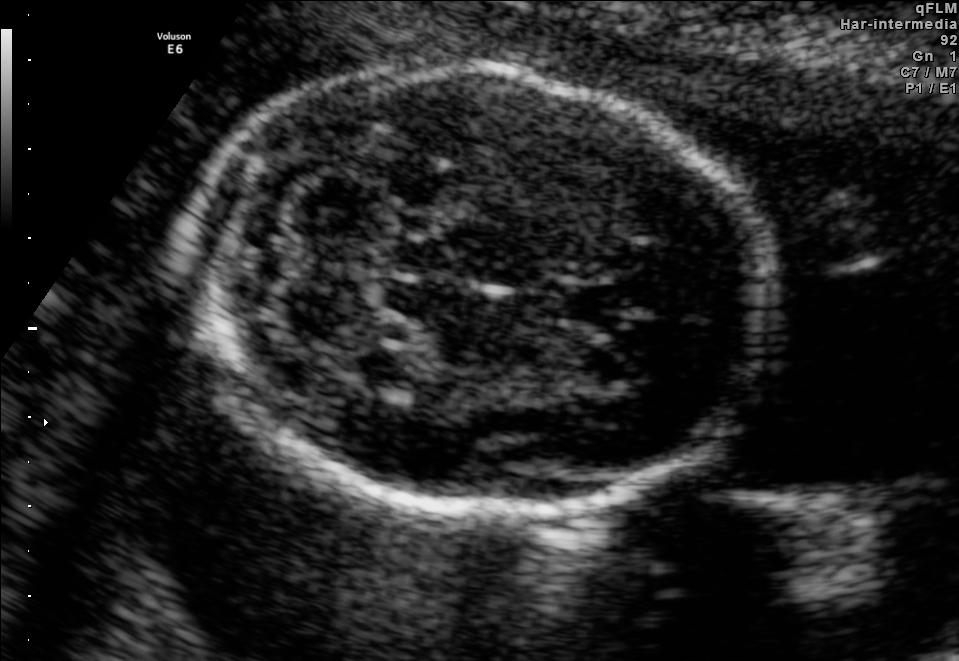
Fetal brain, trans-cerebellum plane. Locate the fetal head.

Head: [191,65,772,512]